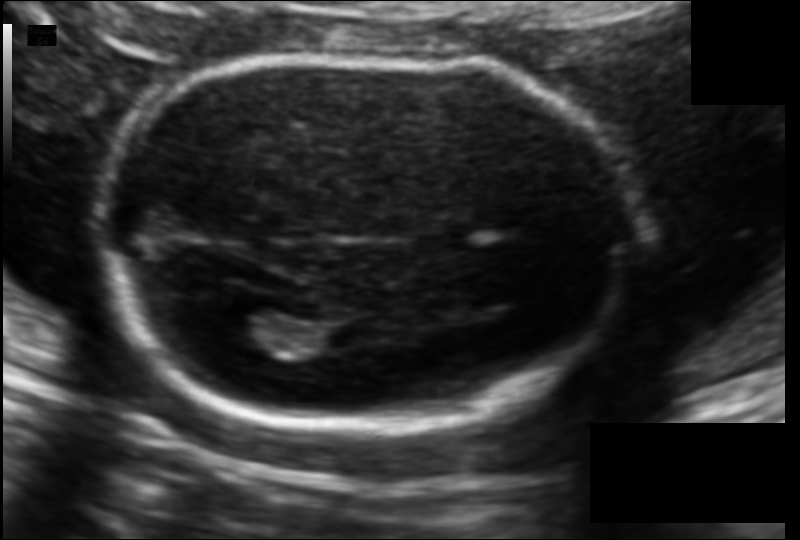
What is the fetal head circumference? Image width is 90.5 mm.

170.1 mm